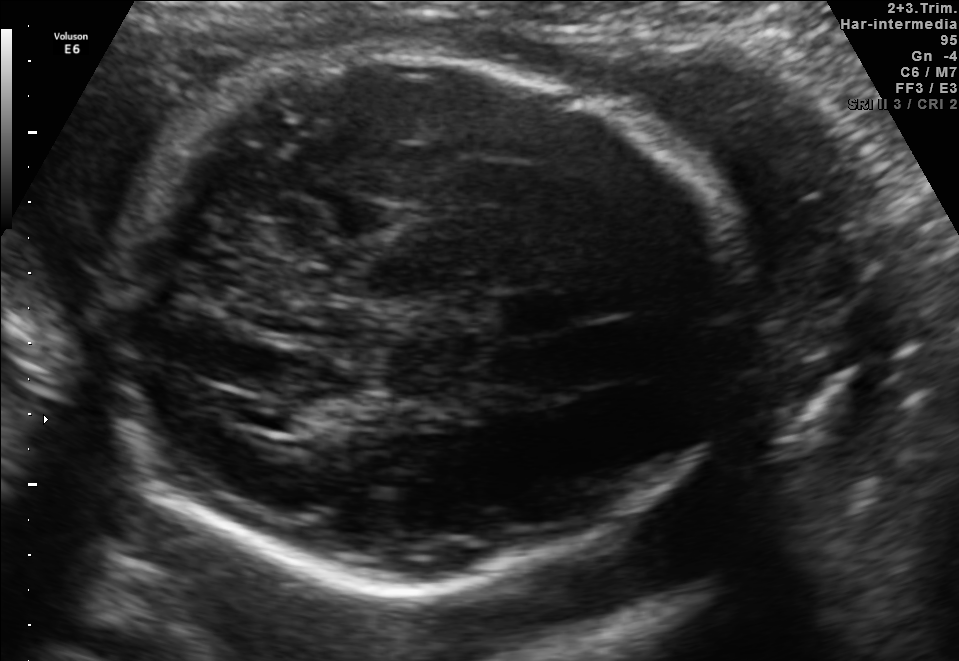
Fetal brain, trans-thalamic plane. Give [x1,y1,x2,y2] bounding boxes for each visible structure among: fetal head, CSP, LV.

Head: [113,52,734,591]
CSP: [501,294,570,334]
Lateral ventricle: [229,389,313,437]